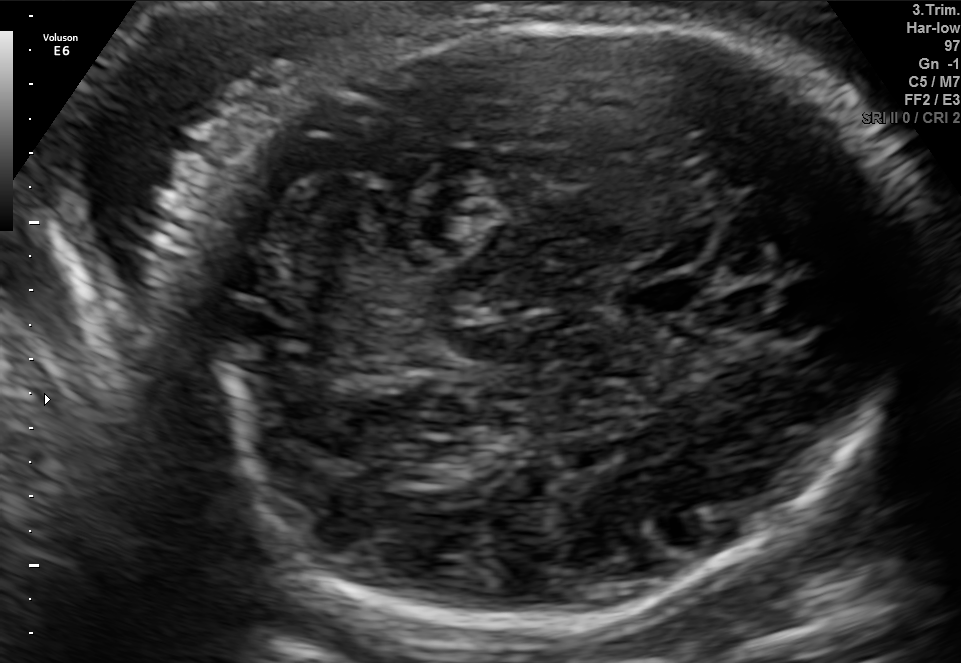
In this fetal brain, trans-cerebellum plane, give bounding boxes for the head outline, cavum septum pellucidum (CSP), and lateral ventricle (LV), where visible.

Head: [201,18,918,623]
CSP: [617,262,712,329]